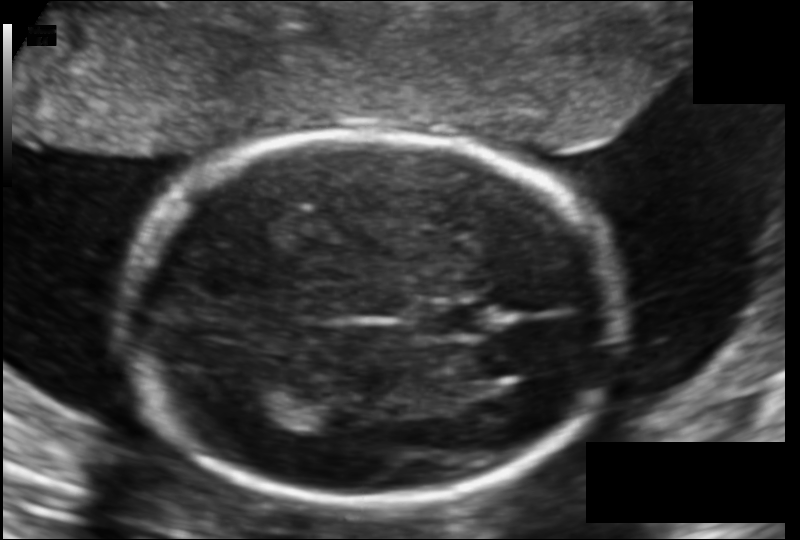
Fetal head ultrasound. Image width: 98.4 mm. Where is the fetal head?

Head bounding box: [125,134,618,506]